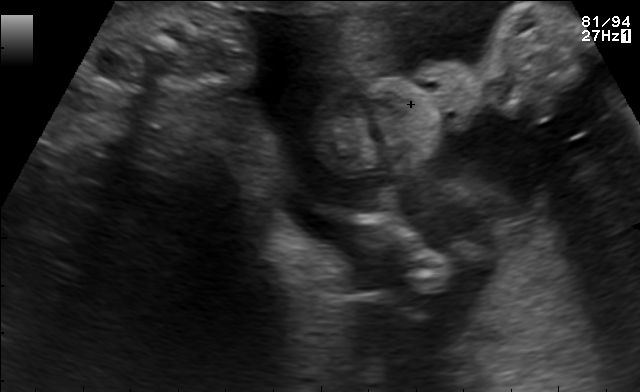
Classify this ultrasound image as one of these — fetal abdomen, fetal brain, fetal femur, fetal thorax, maternal cervix, or other. If it's fetal brain and one of the three standard brain planes (trans-thalamic, trans-cerebellum, trans-ventricular), name which.

Other